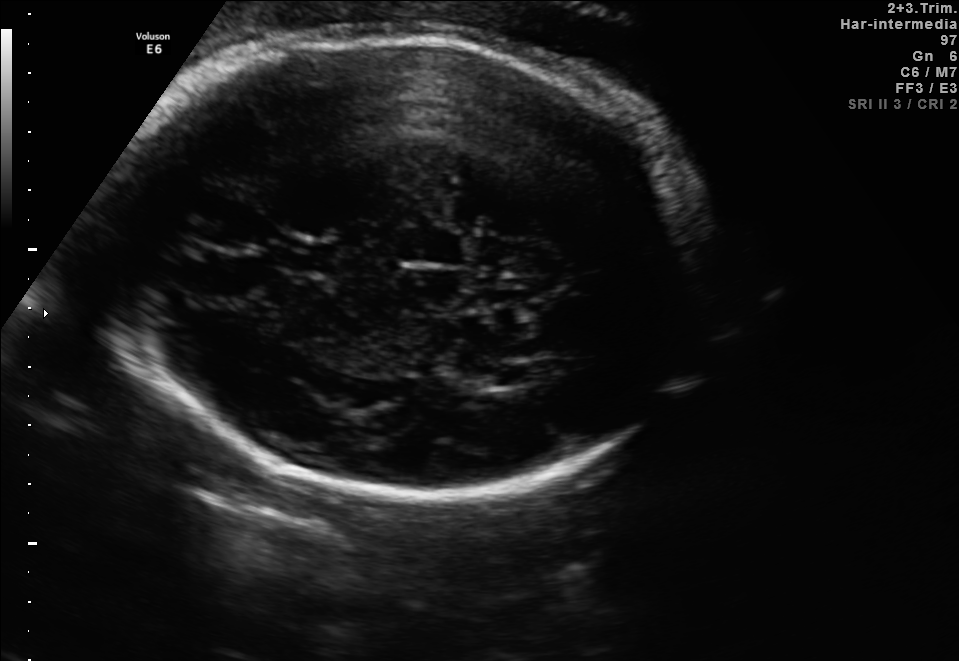
In this fetal brain, trans-ventricular plane, give bounding boxes for the head outline, cavum septum pellucidum (CSP), and lateral ventricle (LV), where visible.

Head: [101,26,730,507]
CSP: [274,239,338,274]
Lateral ventricle: [493,362,529,388]